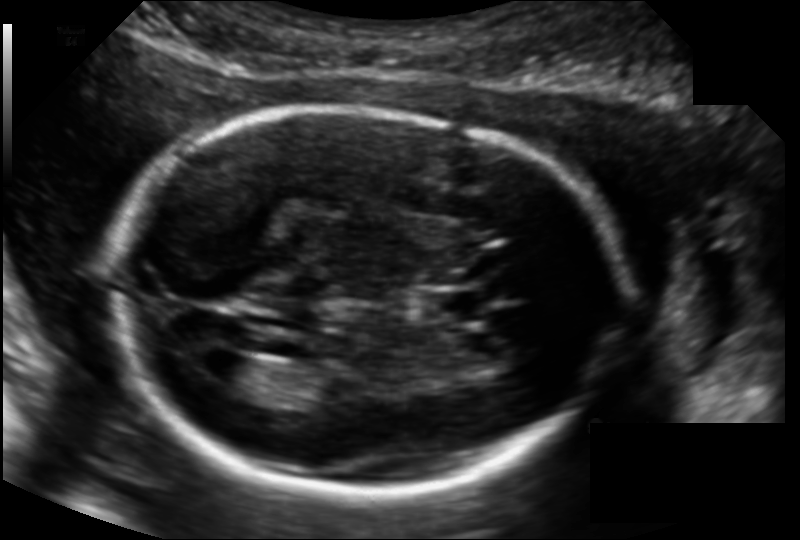
Measure the fetal head circumference shown in this ultrasound image. Image width: 107.7 mm.

Head circumference: 193.8 mm.